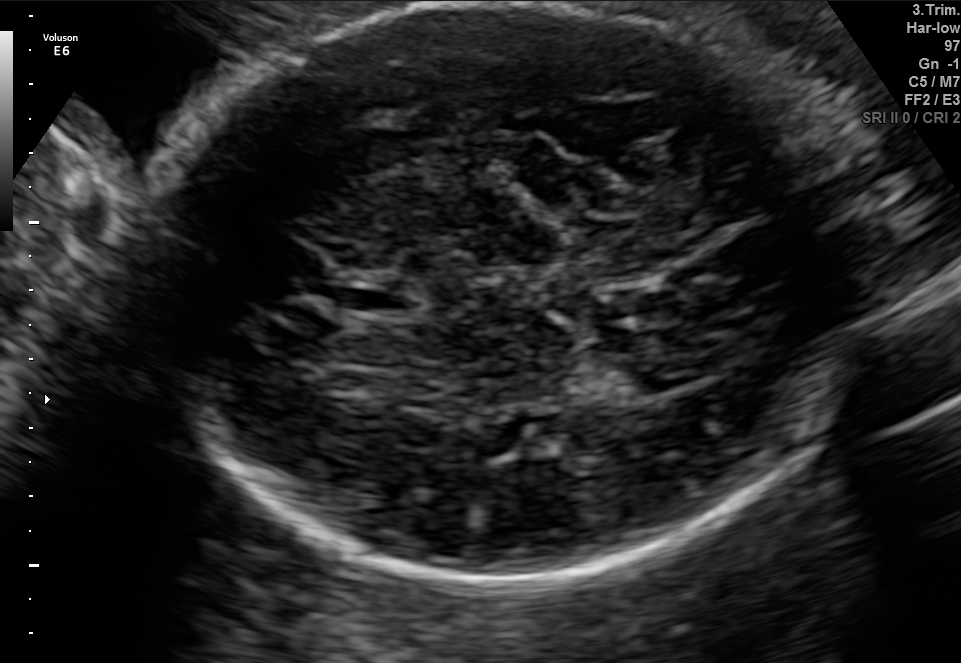
In this fetal brain, trans-thalamic plane, give the bounding box of the fetal head.

[130,6,875,583]